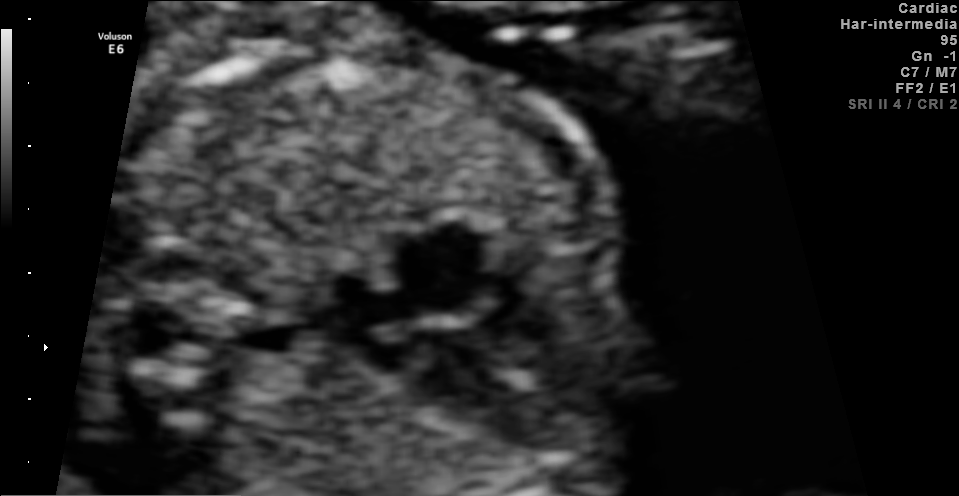
Identify the standard plane in this ultrasound image: fetal abdomen, fetal brain, fetal femur, fetal thorax, maternal cervix, or other. If it's fetal brain and one of the three standard brain planes (trans-thalamic, trans-cerebellum, trans-ventricular), name which.

Fetal thorax